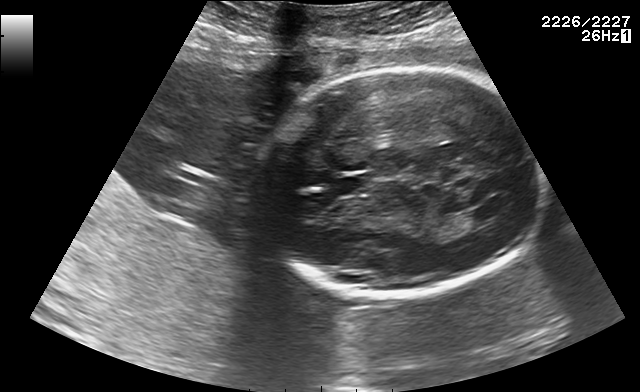
Fetal brain, trans-ventricular plane. Where is the cavum septum pellucidum?

CSP bounding box: [323,173,374,197]